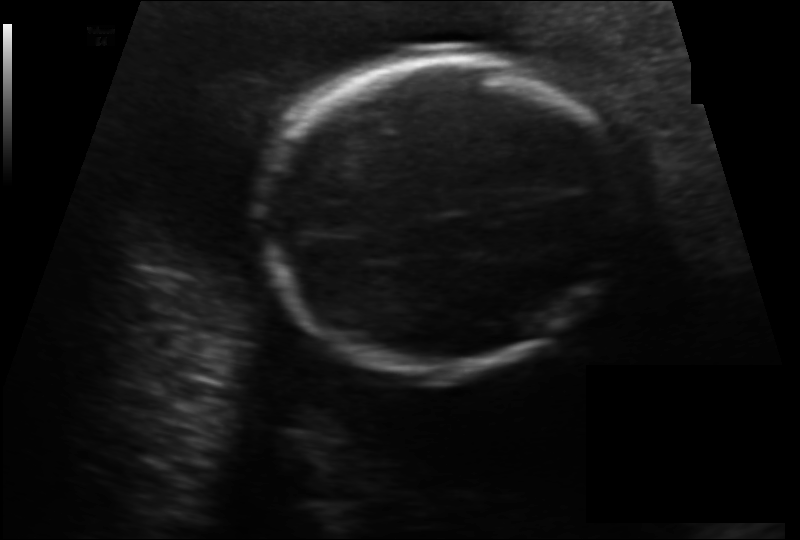
Measure the fetal head circumference shown in this ultrasound image. Image width: 124.9 mm.

Head circumference: 171.4 mm.